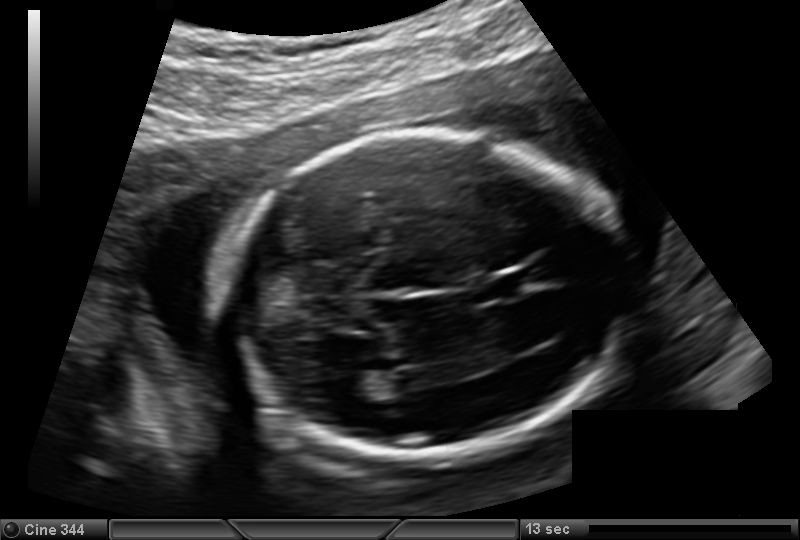
Fetal head ultrasound. Image width: 115.3 mm. Where is the cavum septum pellucidum?

CSP bounding box: [477,266,534,306]